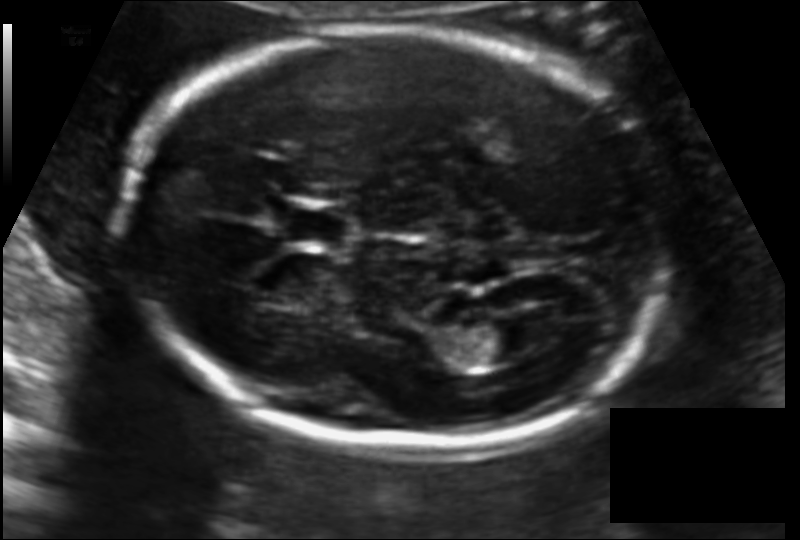
Fetal head ultrasound. Image width: 95.2 mm. Locate the fetal head.

Head: [123,28,673,447]